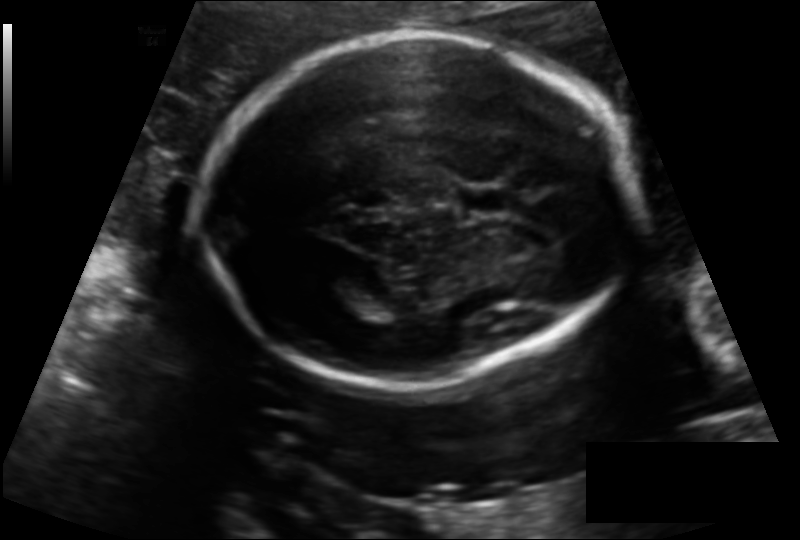
From this fetal ultrasound, estimate the head circumference (image width 111.5 mm).

Head circumference: 177.5 mm.